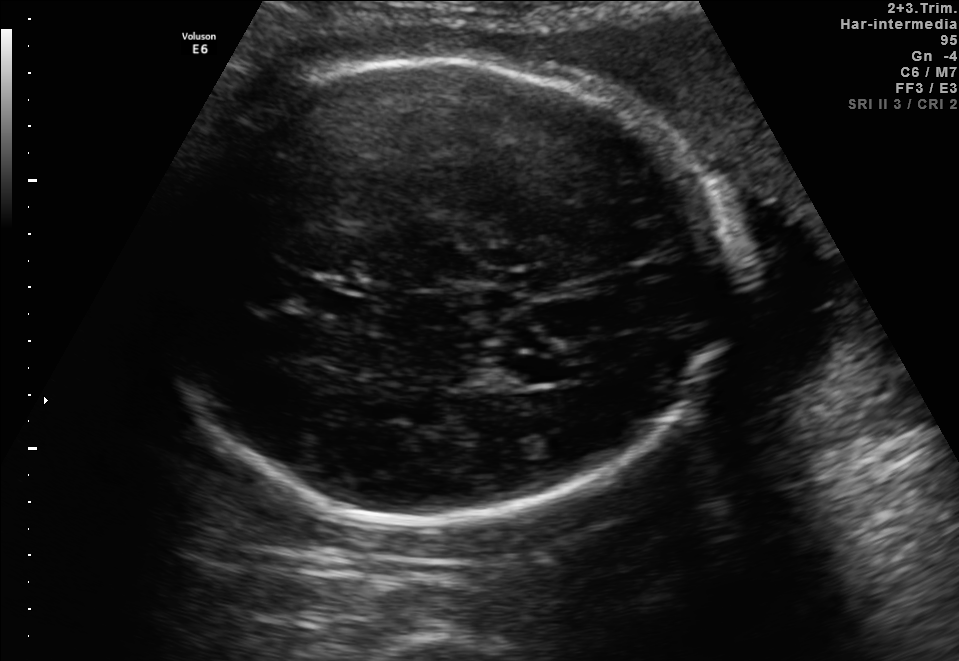
Fetal brain, trans-thalamic plane. Where is the fetal head?

Head bounding box: [139,61,742,524]